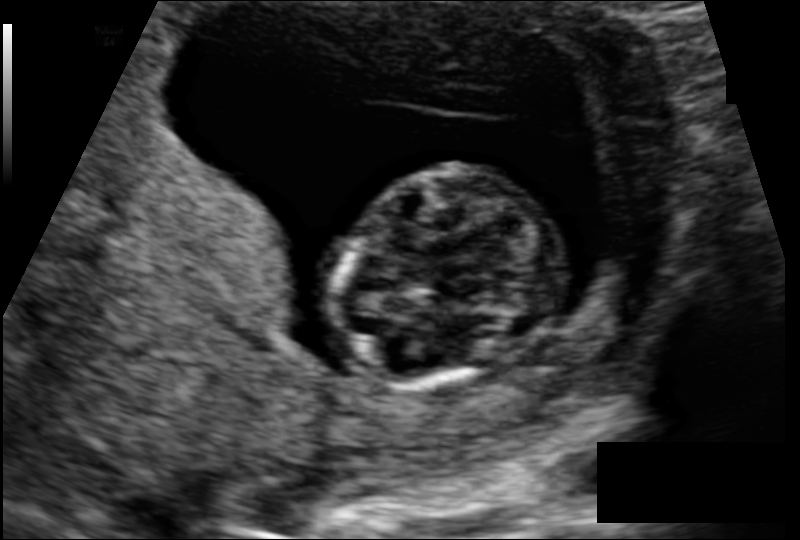
Estimate the fetal head circumference from this 2D ultrasound. Image width: 86.1 mm.

Head circumference: 75.9 mm.